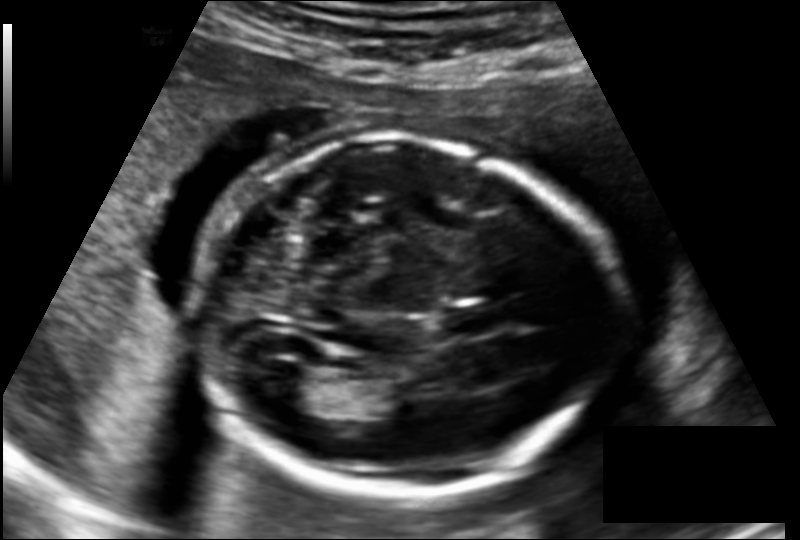
In this fetal head ultrasound, give bounding boxes for the head outline, cavum septum pellucidum (CSP), and lateral ventricle (LV), where visible. Image width: 115.9 mm.

Head: [196,141,621,498]
CSP: [439,302,504,341]
Lateral ventricle: [257,359,321,410]